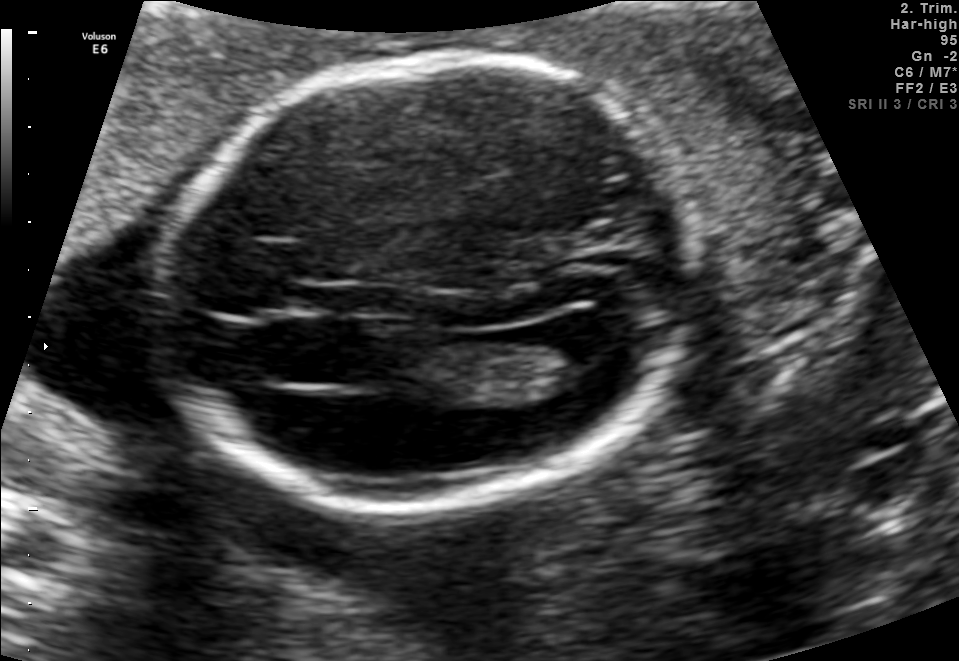
Fetal brain, trans-ventricular plane. Locate the fetal head.

Head: [147,48,708,527]